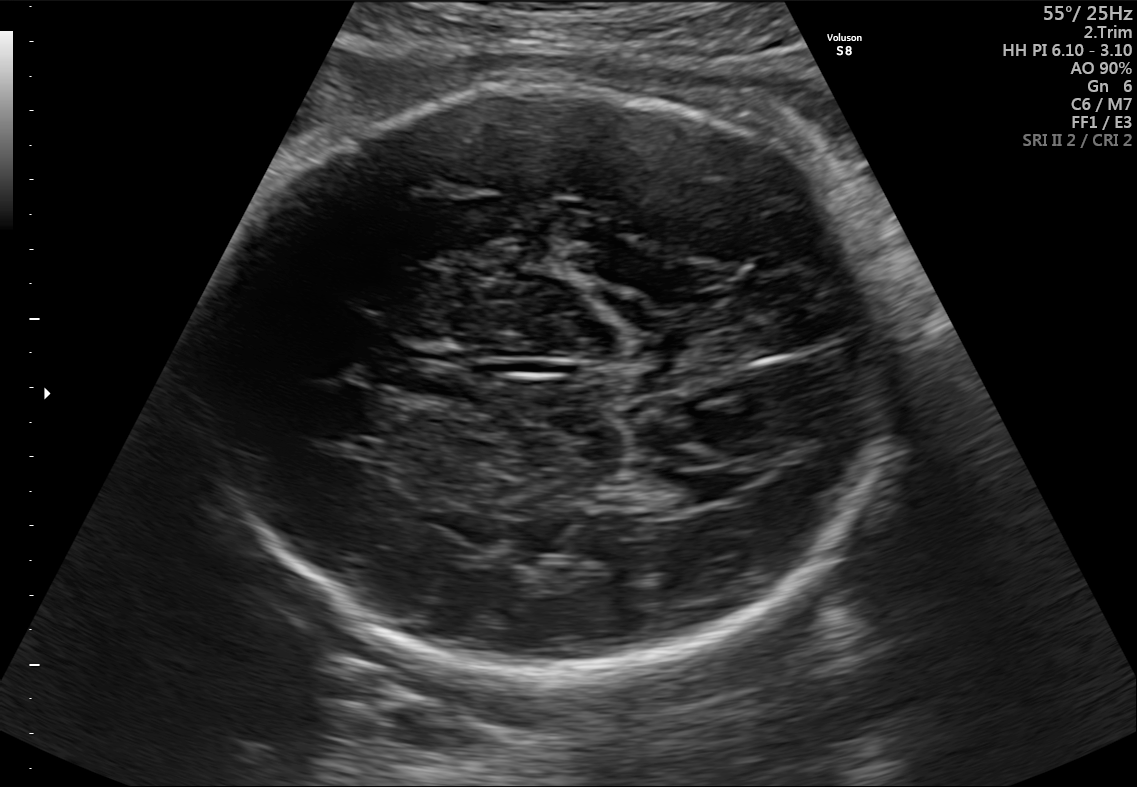
Fetal brain, trans-thalamic plane. Locate the fetal head.

Head: [189,85,892,686]